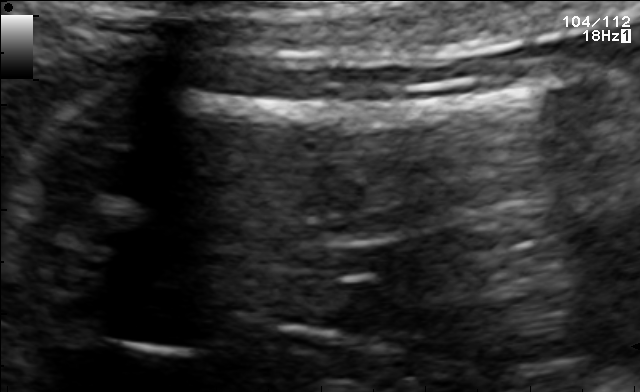
This is a 2D ultrasound frame. Does it show fetal abdomen, fetal brain, fetal femur, fetal thorax, maternal cervix, or other? If it's fetal brain and one of the three standard brain planes (trans-thalamic, trans-cerebellum, trans-ventricular), name which.

Fetal femur